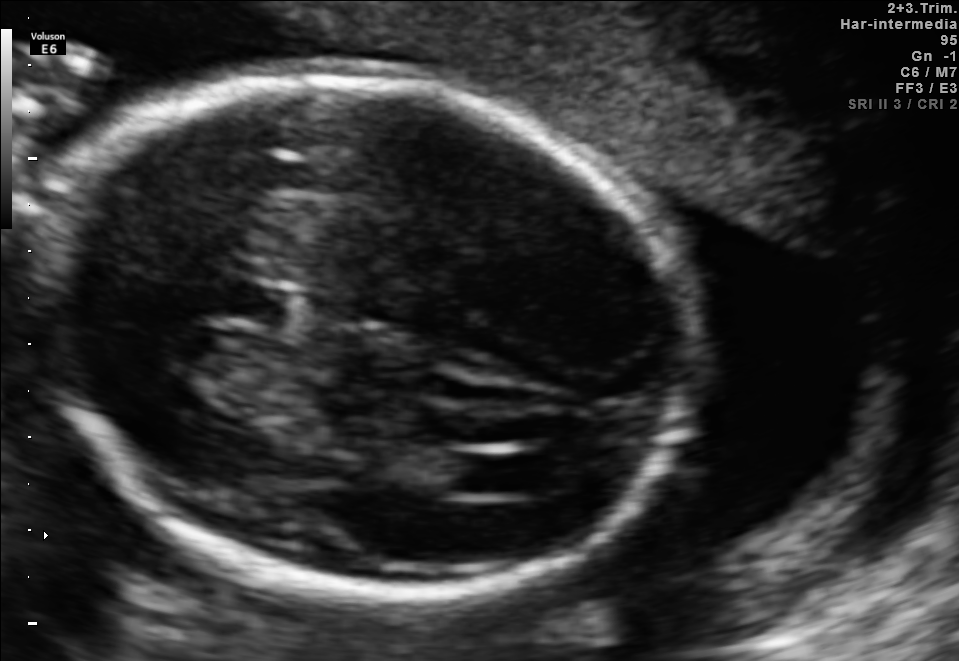
Fetal brain, trans-ventricular plane. Locate the lateral ventricle.

Lateral ventricle: [451,455,514,493]